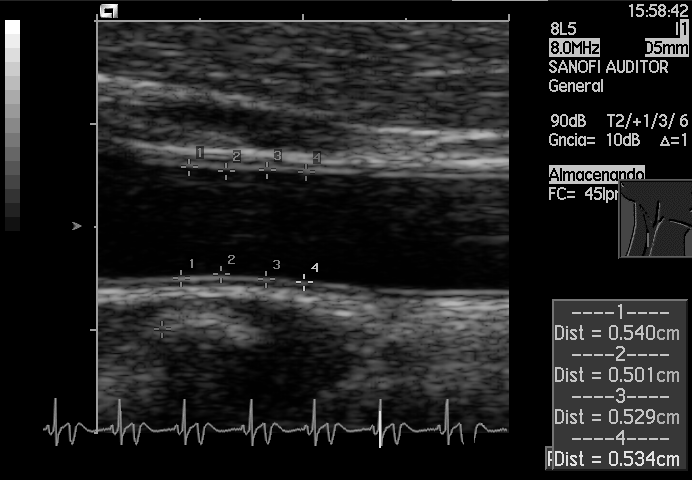
Classify this ultrasound image as one of these — fetal abdomen, fetal brain, fetal femur, fetal thorax, maternal cervix, or other. If it's fetal brain and one of the three standard brain planes (trans-thalamic, trans-cerebellum, trans-ventricular), name which.

Other